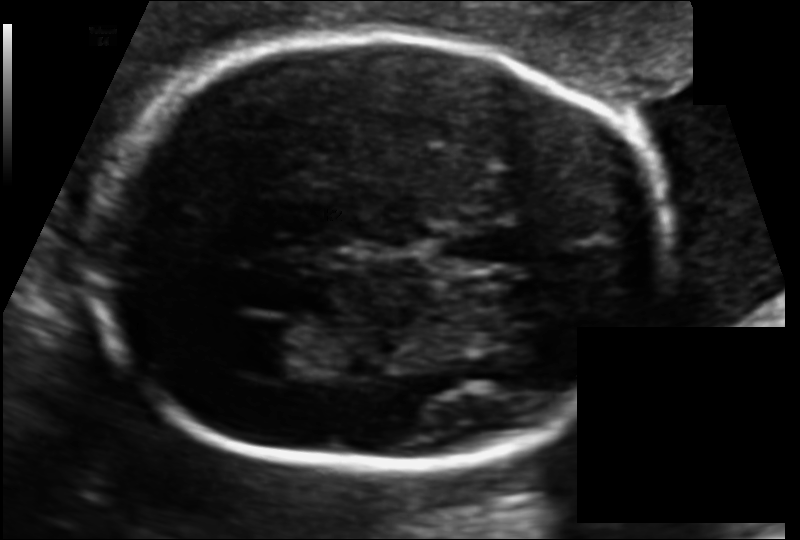
Fetal head ultrasound. Image width: 89.0 mm. Give [x1,y1,x2,y2] bounding boxes for each visible structure among: fetal head, CSP, LV.

Head: [88,37,679,469]
CSP: [440,216,530,272]
Lateral ventricle: [224,317,316,381]